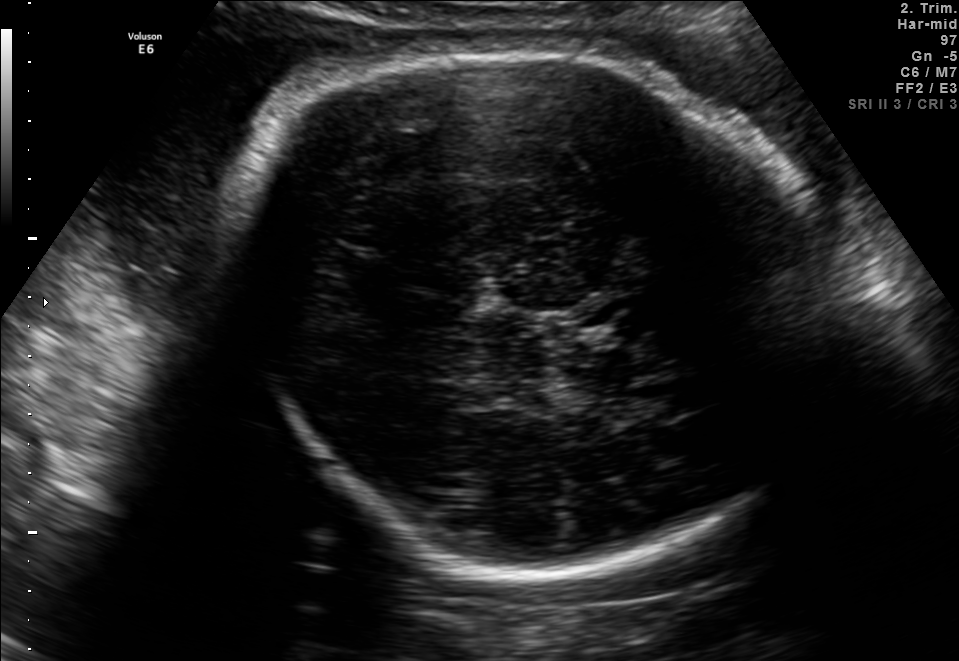
Identify the standard plane in this ultrasound image: fetal abdomen, fetal brain, fetal femur, fetal thorax, maternal cervix, or other. If it's fetal brain and one of the three standard brain planes (trans-thalamic, trans-cerebellum, trans-ventricular), name which.

Fetal brain (trans-thalamic plane)